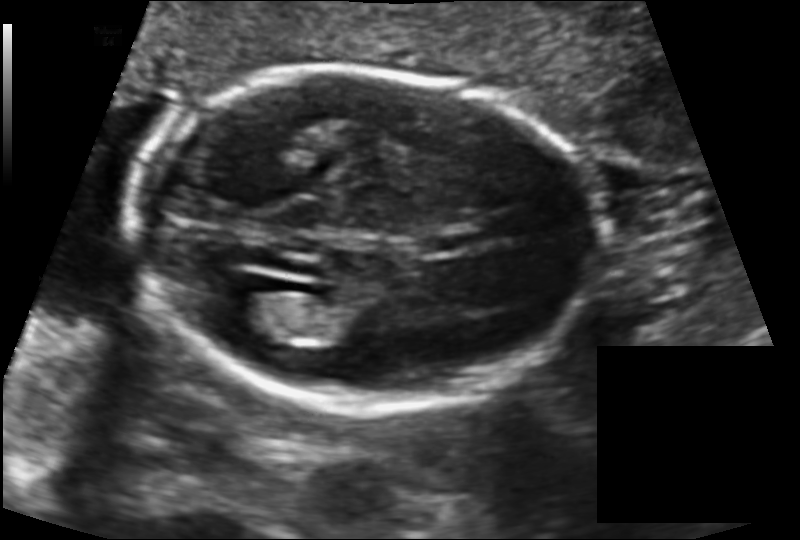
Fetal head ultrasound. Image width: 105.0 mm. Locate the cavum septum pellucidum.

CSP: [417,229,474,258]